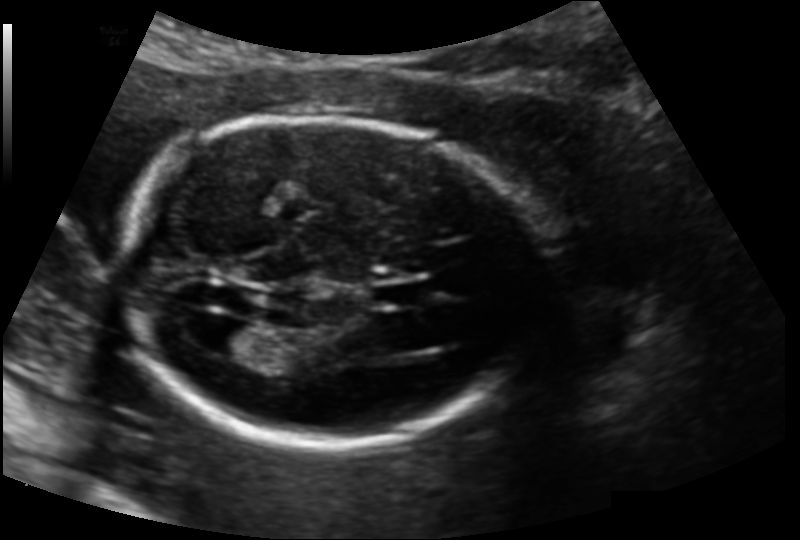
Fetal head ultrasound. Image width: 111.6 mm. Give [x1,y1,x2,y2] bounding boxes for each visible structure among: fetal head, CSP, LV.

Head: [117,118,536,448]
CSP: [372,277,428,311]
Lateral ventricle: [201,315,269,363]